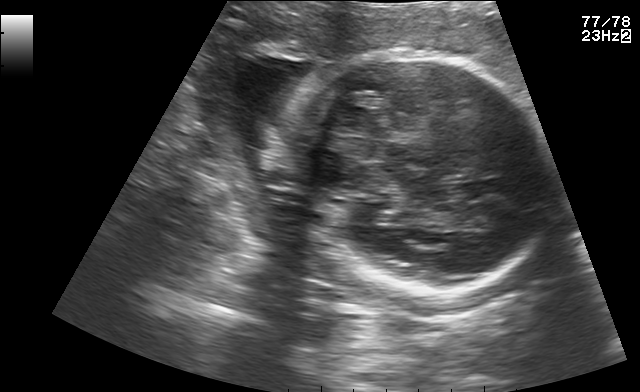
Fetal brain, trans-thalamic plane. Locate the fetal head.

Head: [290,46,550,293]